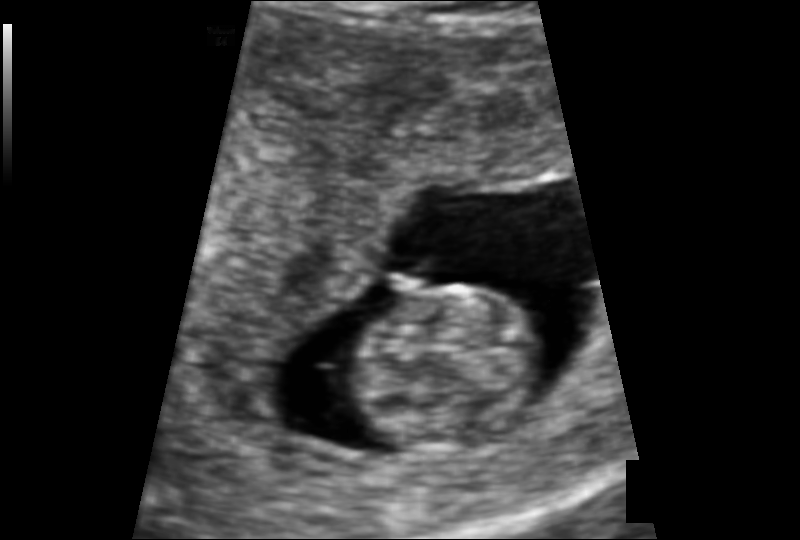
Estimate the fetal head circumference from this 2D ultrasound. Image width: 87.5 mm.

Head circumference: 62.8 mm.